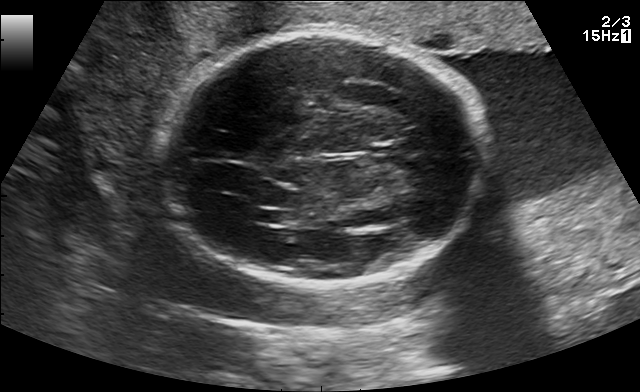
Fetal brain, trans-thalamic plane. Locate the lateral ventricle.

Lateral ventricle: [256,209,295,225]